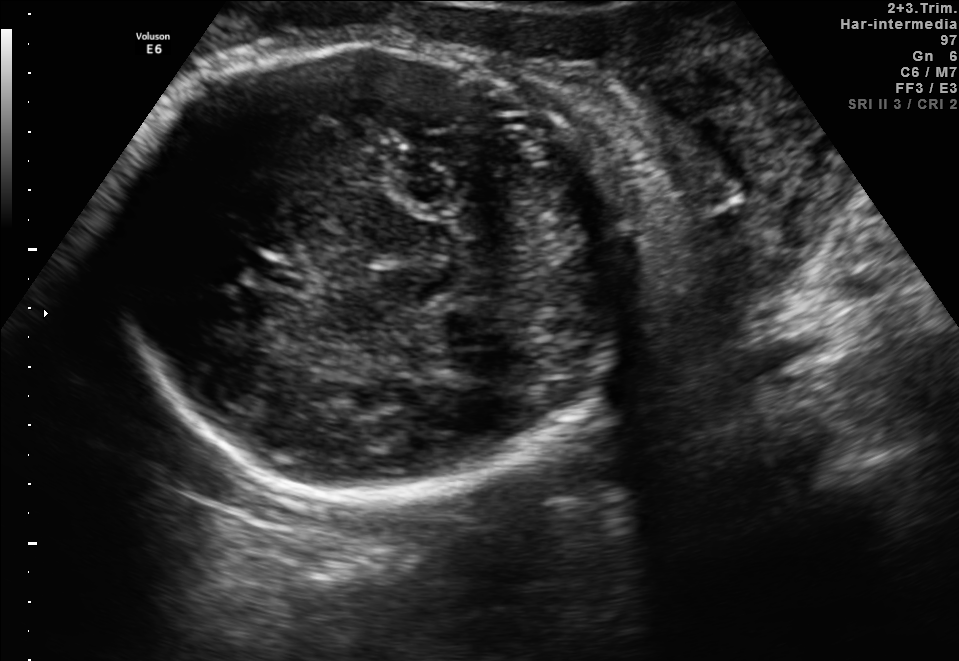
Fetal brain, trans-thalamic plane. Where is the fetal head?

Head bounding box: [108,38,641,489]